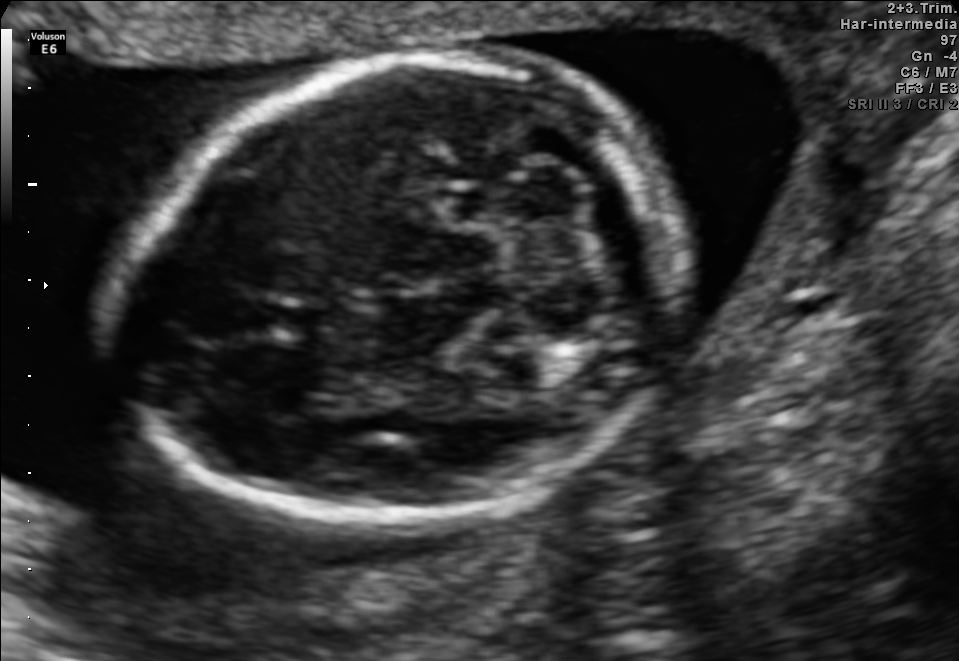
Fetal brain, trans-cerebellum plane. Give [x1,y1,x2,y2] bounding boxes for each visible structure among: fetal head, CSP, LV.

Head: [115,55,686,536]